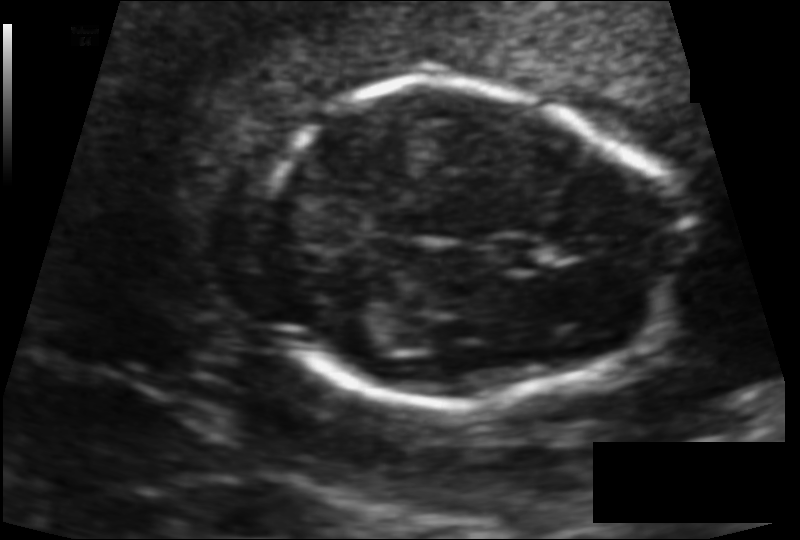
Fetal head ultrasound. Image width: 80.4 mm. Where is the cavum septum pellucidum?

CSP bounding box: [492,240,543,270]